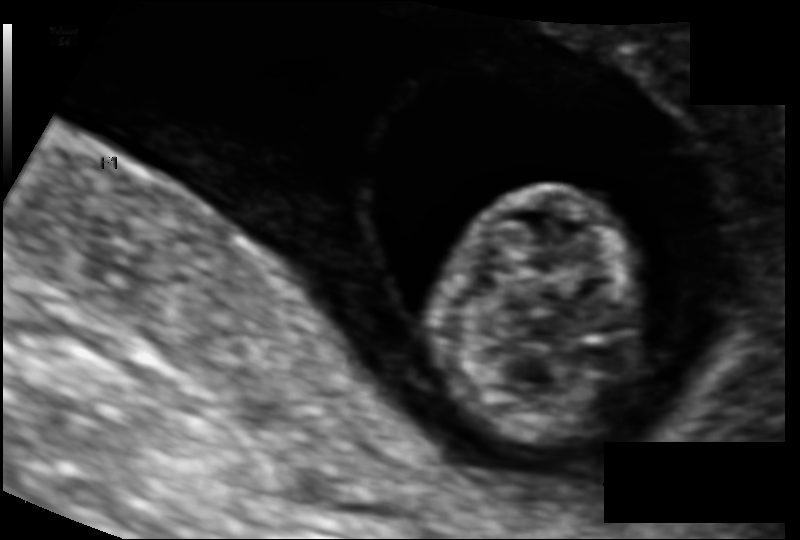
Fetal head ultrasound. Image width: 75.4 mm. Locate the fetal head.

Head: [435,185,643,444]